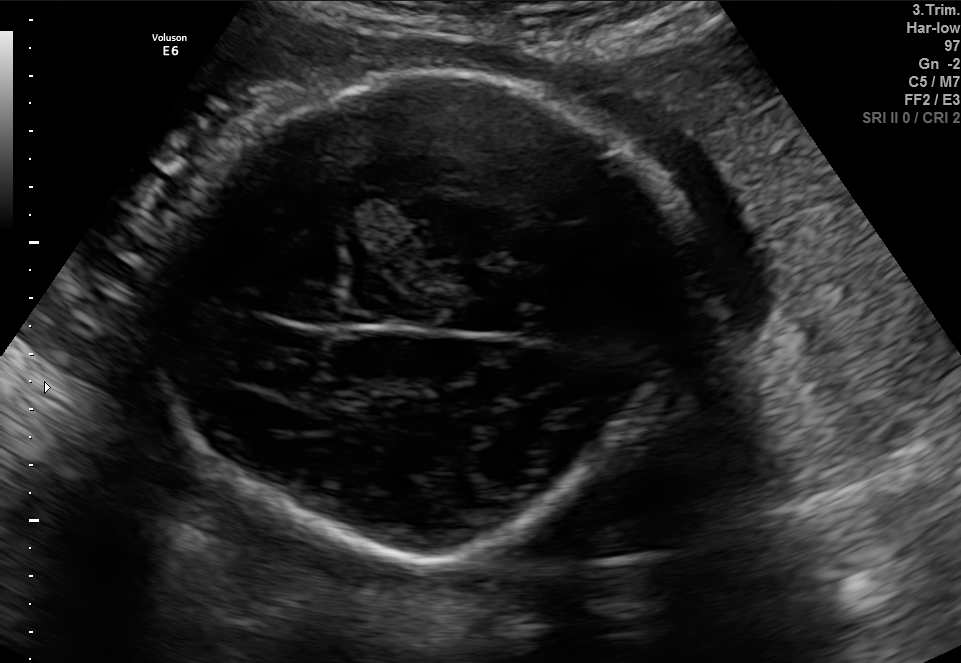
Fetal brain, trans-thalamic plane. Locate the fetal head and, if visible, the cavum septum pellucidum (CSP) and lateral ventricle (LV). Give bounding boxes as [x1,y1,x2,y2].

Head: [172,58,674,561]